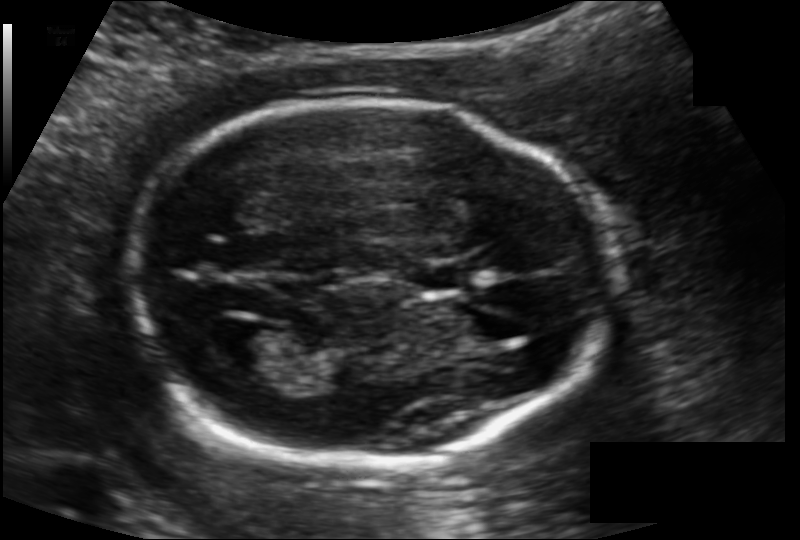
Fetal head ultrasound. Image width: 96.5 mm. Where is the fetal head?

Head bounding box: [127,101,615,463]